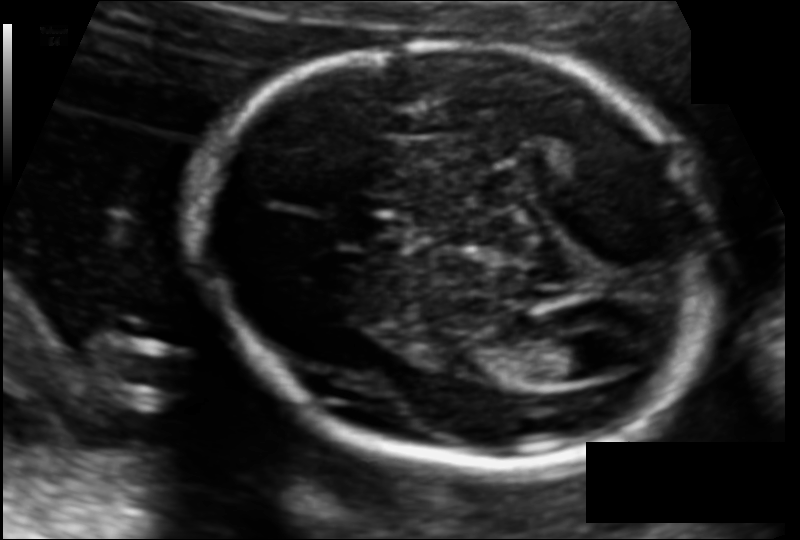
Measure the fetal head circumference shown in this ultrasound image. Image width: 87.7 mm.

Head circumference: 167.8 mm.